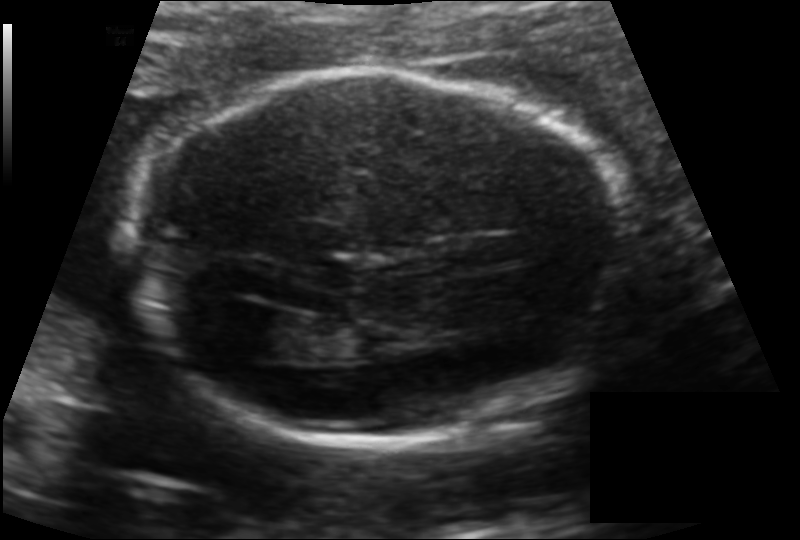
Estimate the fetal head circumference from this 2D ultrasound. Image width: 107.1 mm.

Head circumference: 189.3 mm.